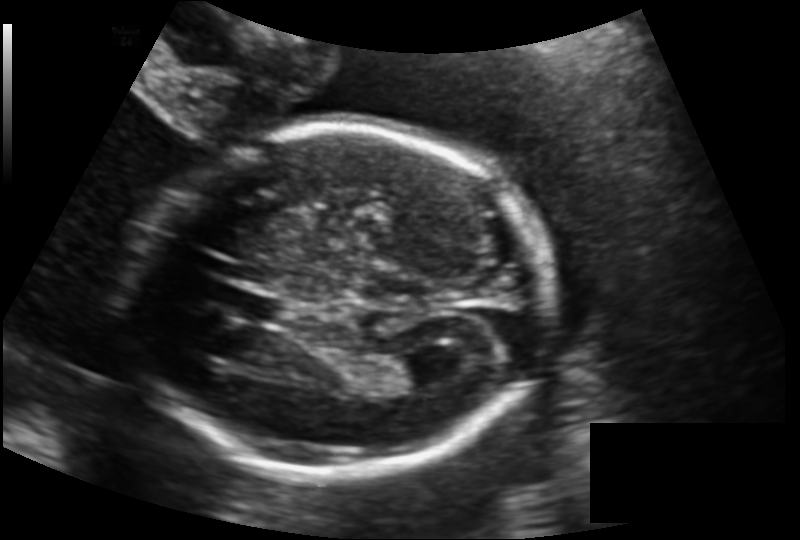
Estimate the fetal head circumference from this 2D ultrasound. Image width: 117.2 mm.

Head circumference: 182.8 mm.